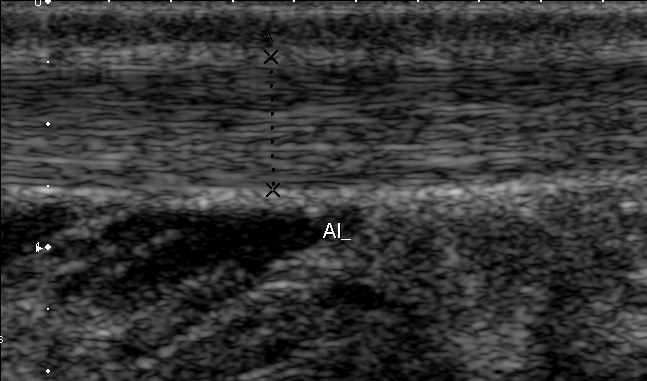
Identify the standard plane in this ultrasound image: fetal abdomen, fetal brain, fetal femur, fetal thorax, maternal cervix, or other. If it's fetal brain and one of the three standard brain planes (trans-thalamic, trans-cerebellum, trans-ventricular), name which.

Other